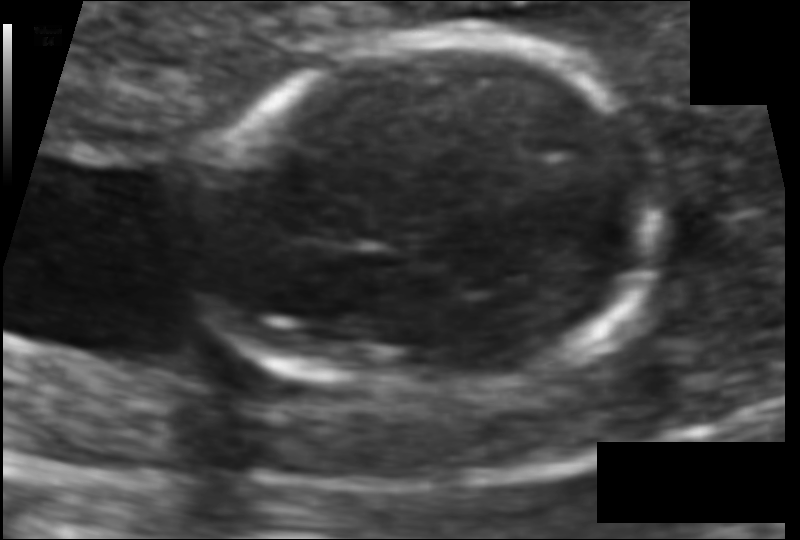
Fetal head ultrasound. Image width: 62.9 mm. Locate the fetal head and, if visible, the cavum septum pellucidum (CSP) and lateral ventricle (LV). Give bounding boxes as [x1,y1,x2,y2].

Head: [190,33,657,404]